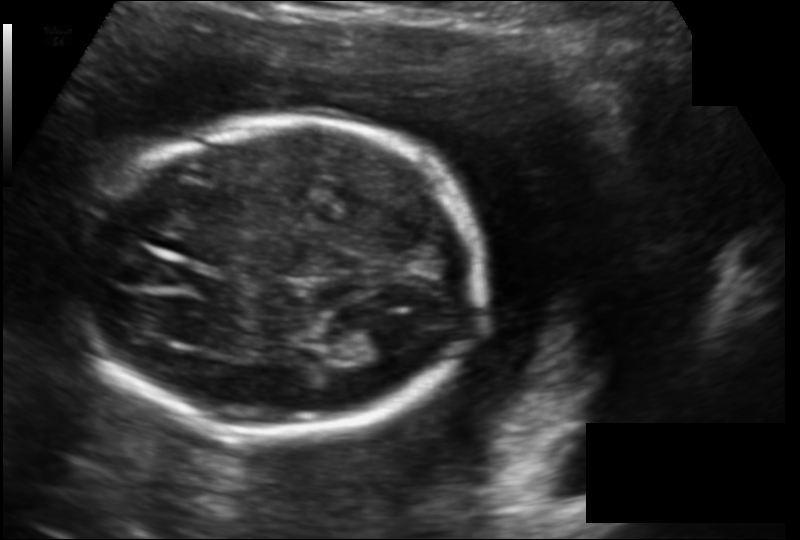
From this fetal ultrasound, estimate the head circumference (image width 113.3 mm).

Head circumference: 165.2 mm.